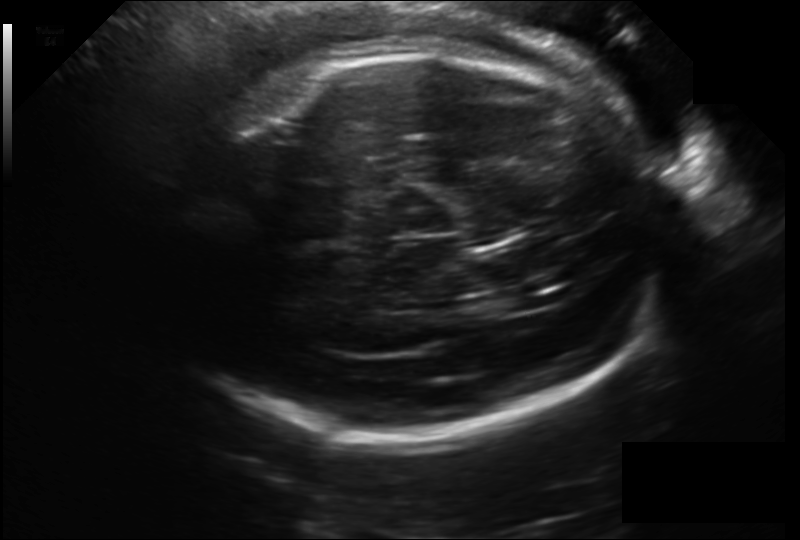
From this fetal ultrasound, estimate the head circumference (image width 162.0 mm).

Head circumference: 289.5 mm.